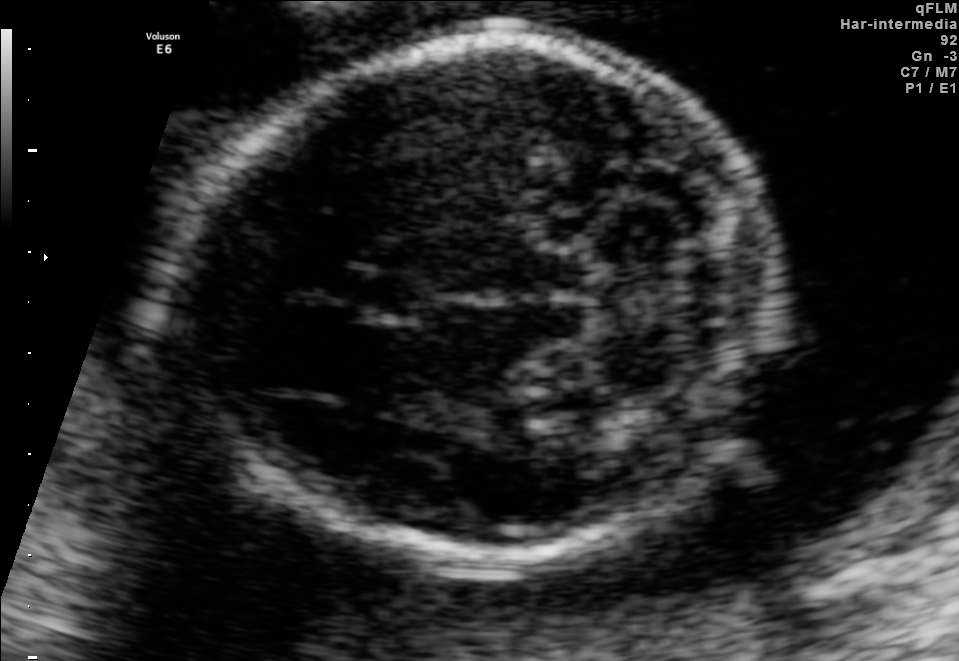
In this fetal brain, trans-cerebellum plane, give the bounding box of the fetal head.

[190,41,763,564]